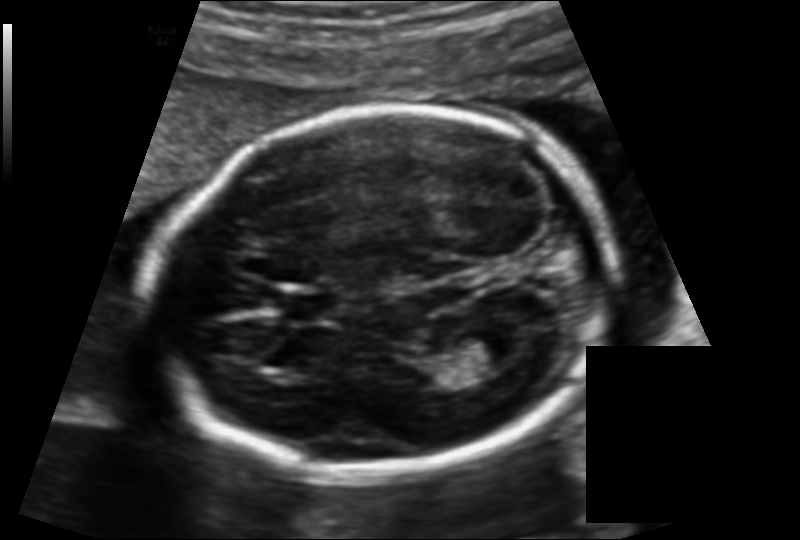
In this fetal head ultrasound, give the bounding box of the fetal head. Image width: 104.7 mm.

[153,105,615,475]